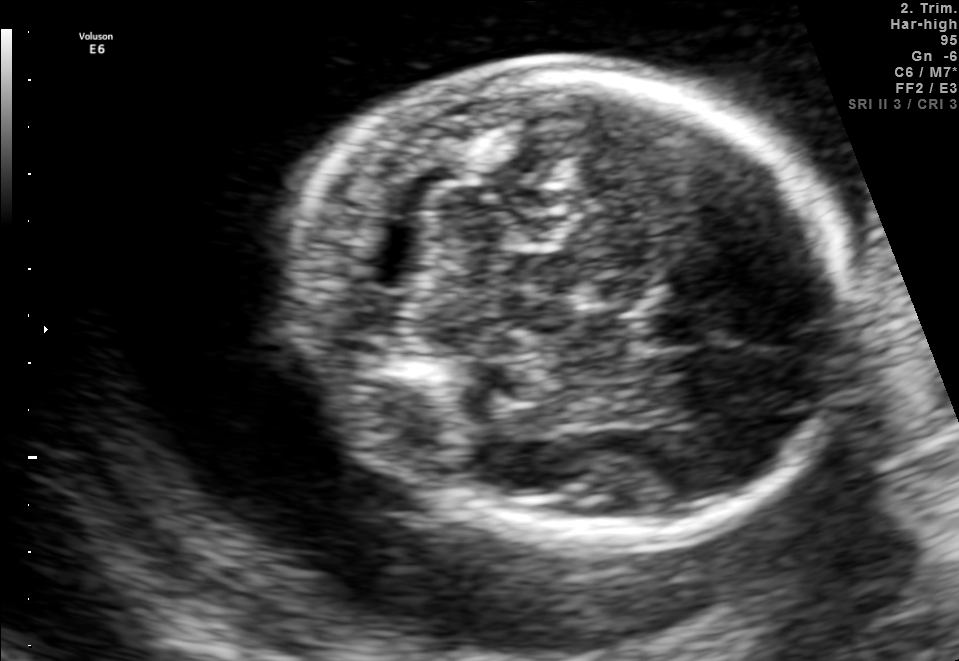
In this fetal brain, trans-cerebellum plane, give the bounding box of the fetal head.

[299,72,852,547]